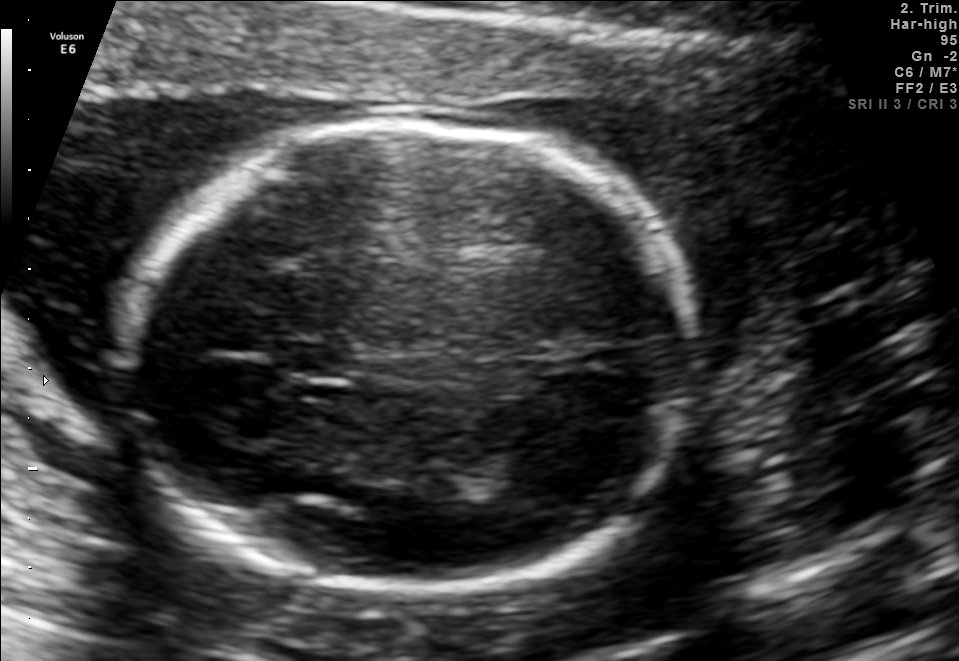
Classify this ultrasound image as one of these — fetal abdomen, fetal brain, fetal femur, fetal thorax, maternal cervix, or other. If it's fetal brain and one of the three standard brain planes (trans-thalamic, trans-cerebellum, trans-ventricular), name which.

Fetal brain (trans-thalamic plane)